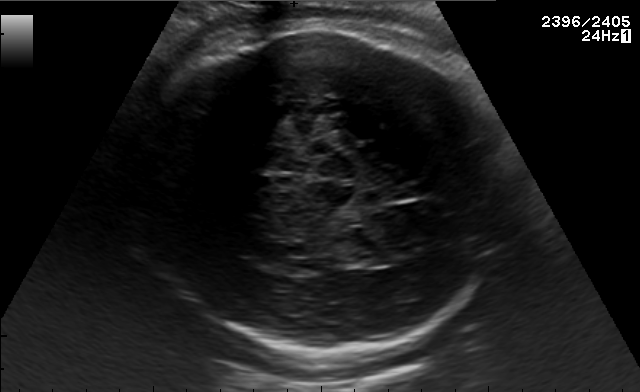
Fetal brain, trans-thalamic plane. Where is the fetal head?

Head bounding box: [139,27,506,353]